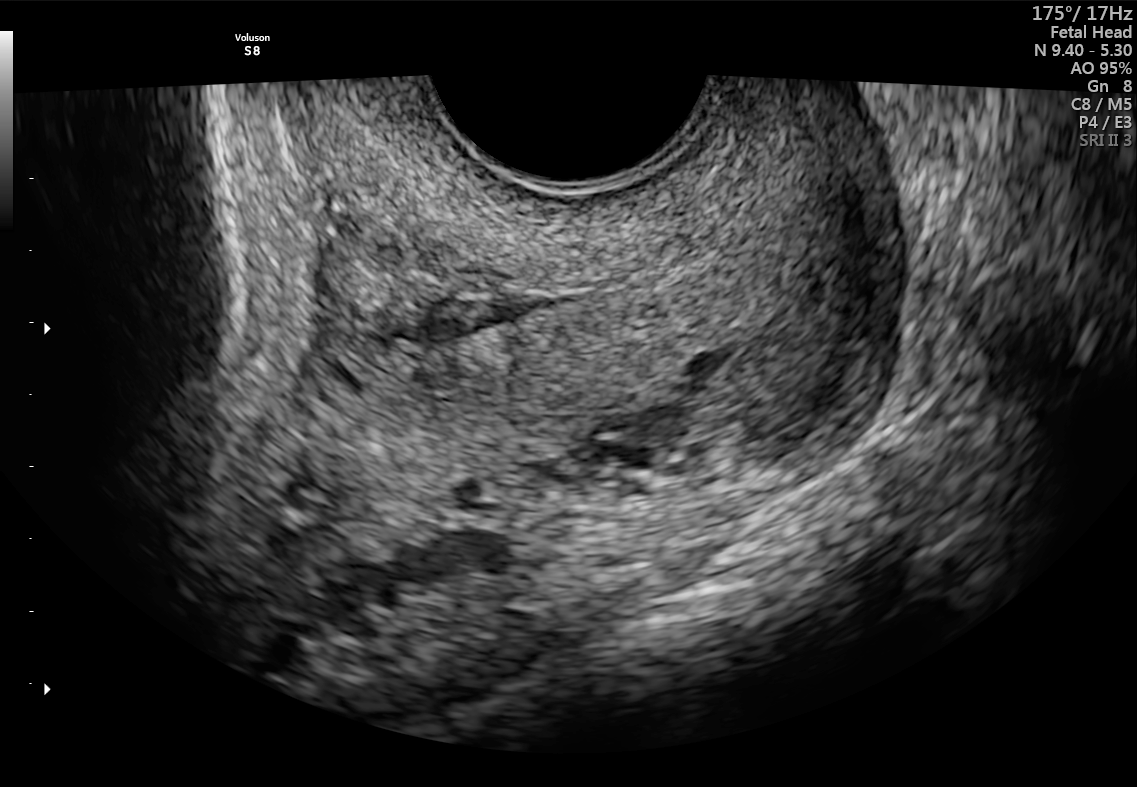
This is a 2D ultrasound frame. Does it show fetal abdomen, fetal brain, fetal femur, fetal thorax, maternal cervix, or other? If it's fetal brain and one of the three standard brain planes (trans-thalamic, trans-cerebellum, trans-ventricular), name which.

Maternal cervix